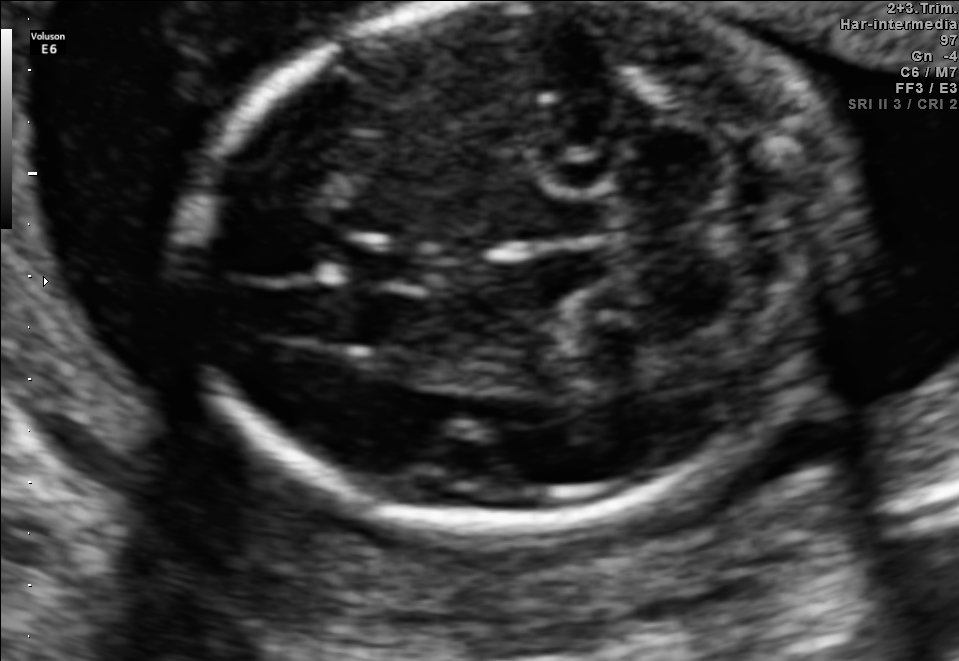
Fetal brain, trans-cerebellum plane. Where is the cavum septum pellucidum?

CSP bounding box: [328,235,426,291]